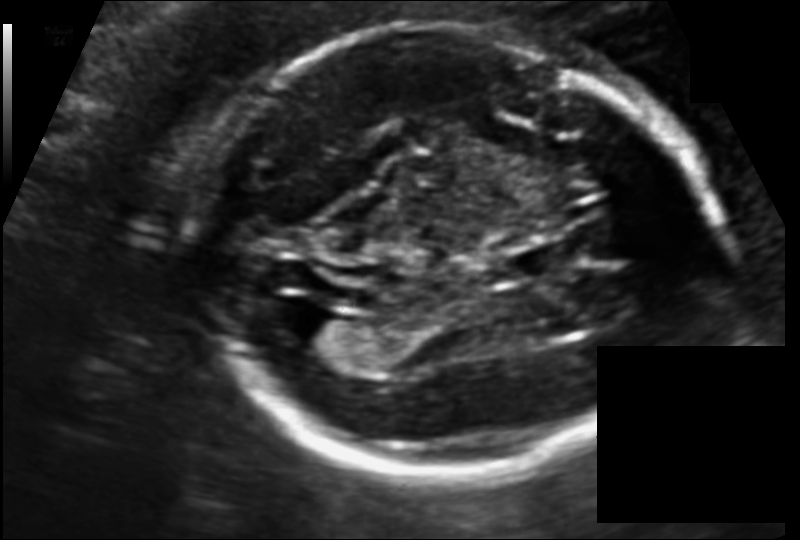
Fetal head ultrasound. Image width: 94.5 mm. Where is the fetal head?

Head bounding box: [192,20,705,475]